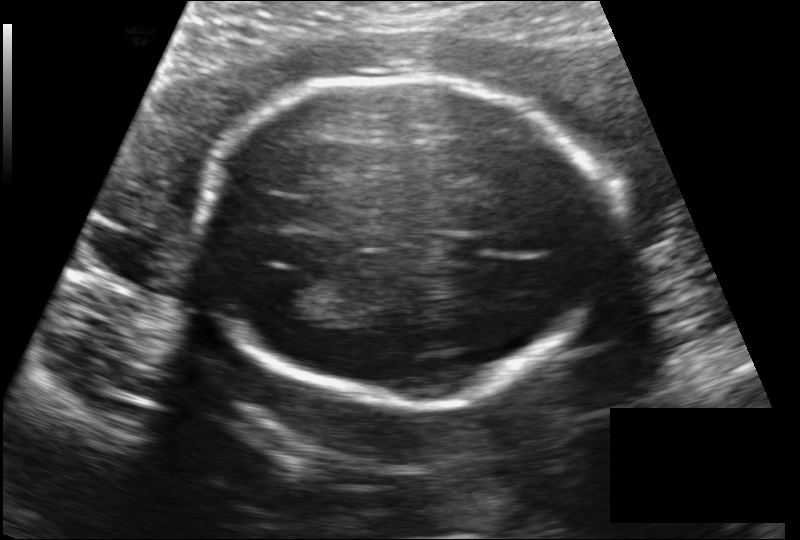
From this fetal ultrasound, estimate the head circumference (image width 119.2 mm).

Head circumference: 180.3 mm.